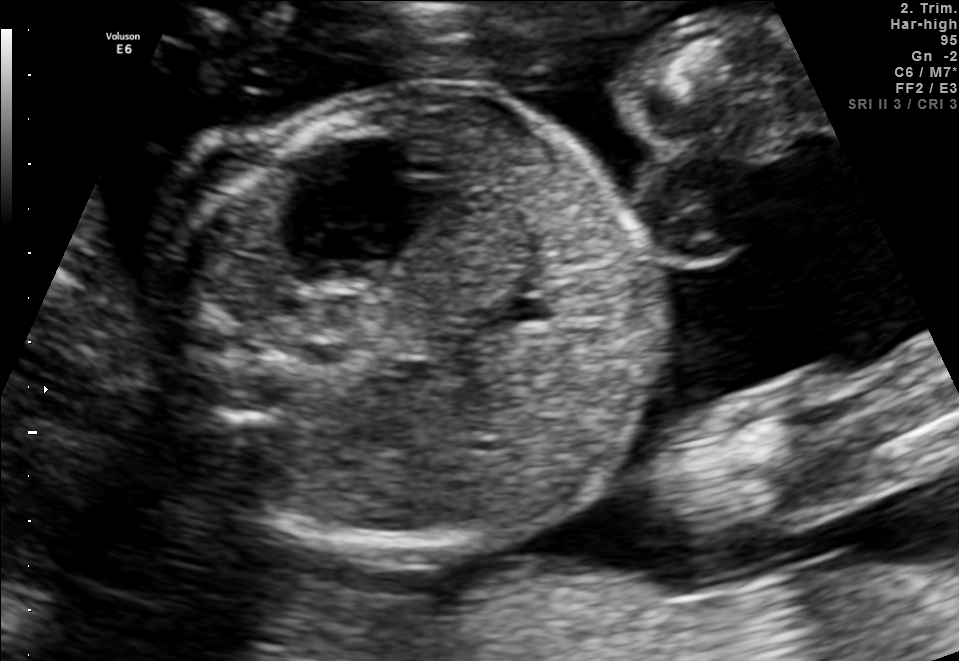
This is a 2D ultrasound frame. Does it show fetal abdomen, fetal brain, fetal femur, fetal thorax, maternal cervix, or other? If it's fetal brain and one of the three standard brain planes (trans-thalamic, trans-cerebellum, trans-ventricular), name which.

Fetal abdomen